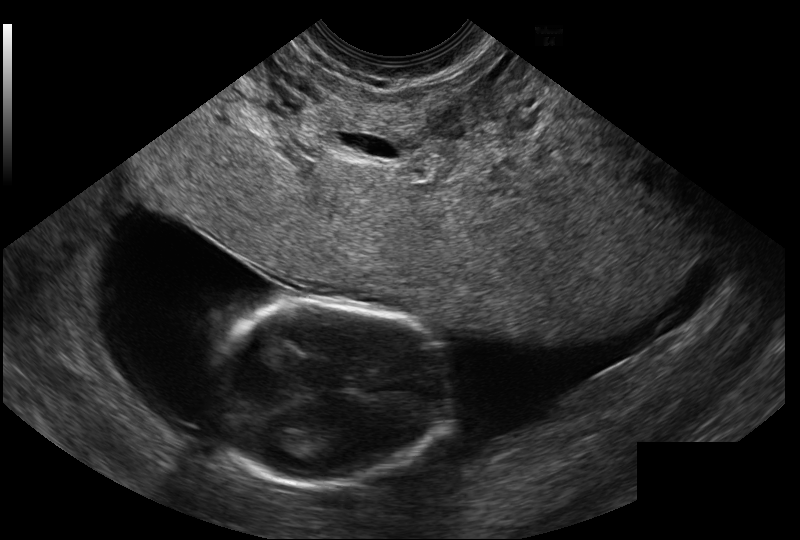
Fetal head ultrasound. Image width: 91.4 mm. Locate the fetal head.

Head: [209,301,452,486]